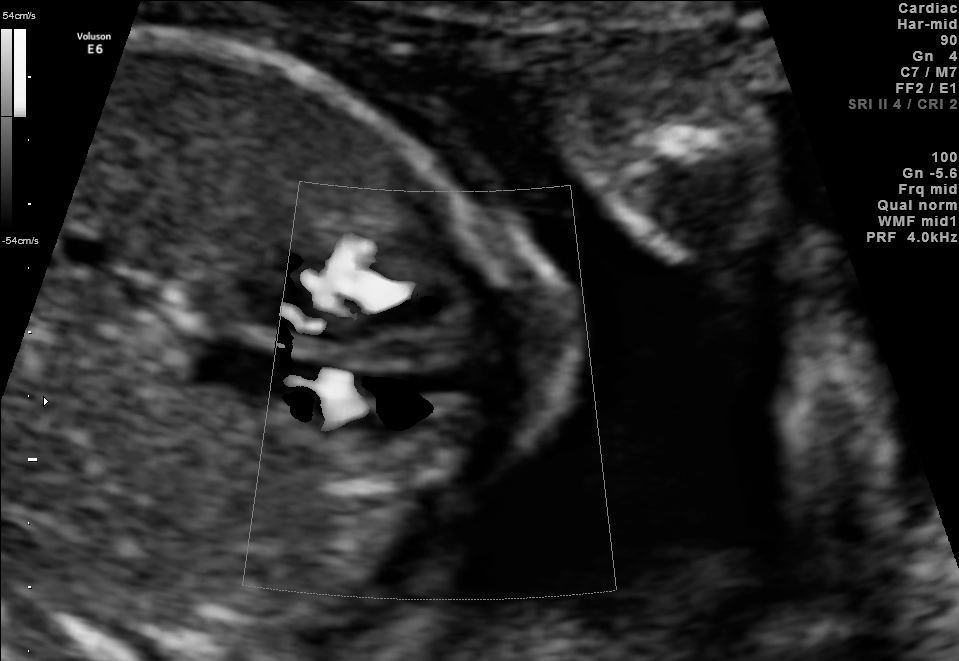
Which standard ultrasound plane is shown: fetal abdomen, fetal brain, fetal femur, fetal thorax, maternal cervix, or other? If it's fetal brain and one of the three standard brain planes (trans-thalamic, trans-cerebellum, trans-ventricular), name which.

Other